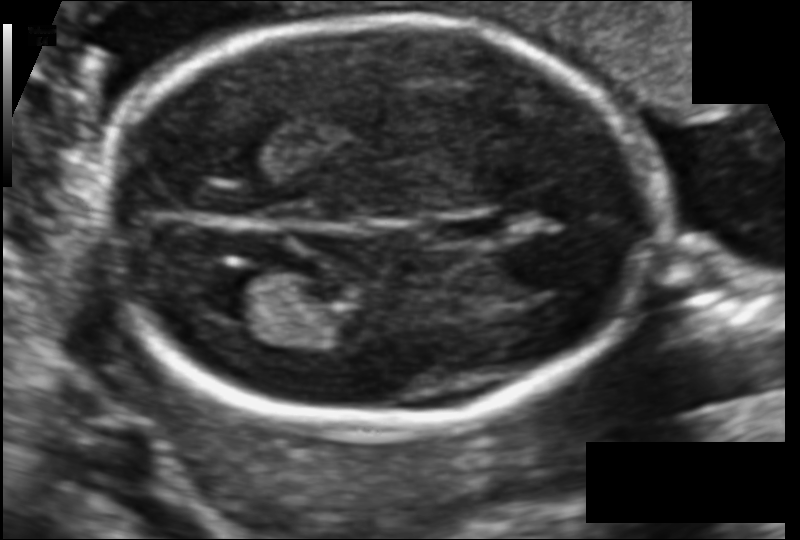
From this fetal ultrasound, estimate the head circumference (image width 84.6 mm).

Head circumference: 165.0 mm.